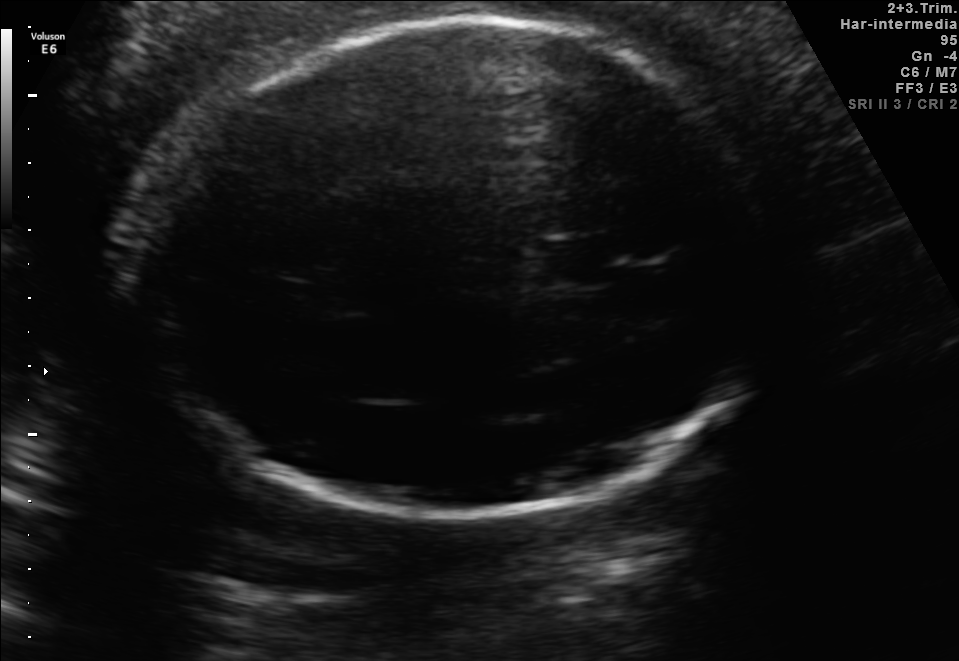
Fetal brain, trans-thalamic plane. Locate the fetal head.

Head: [137,22,762,517]